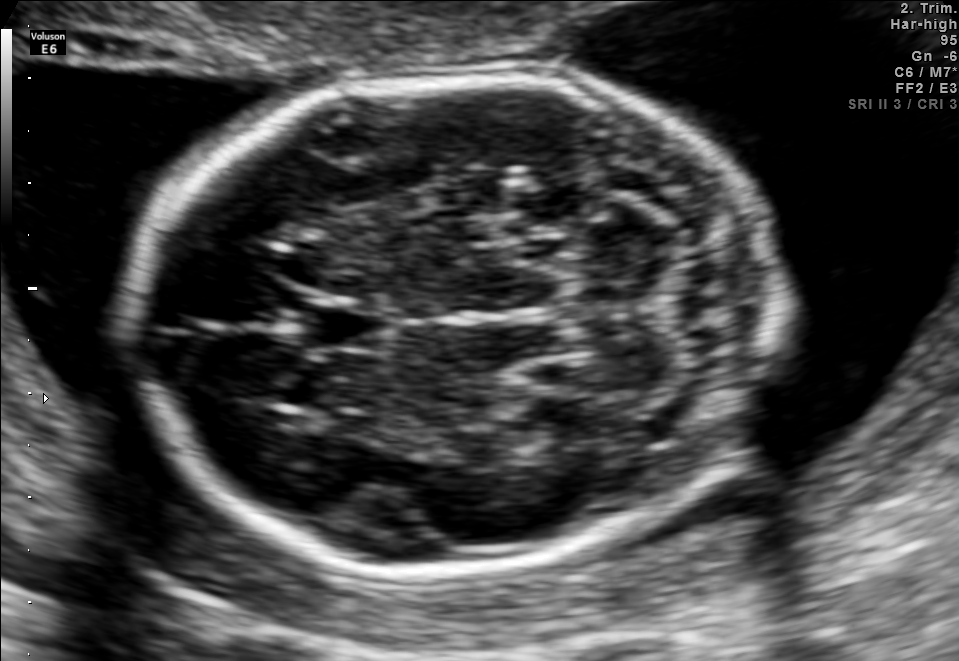
Fetal brain, trans-cerebellum plane. Locate the cavum septum pellucidum.

CSP: [294,297,389,353]